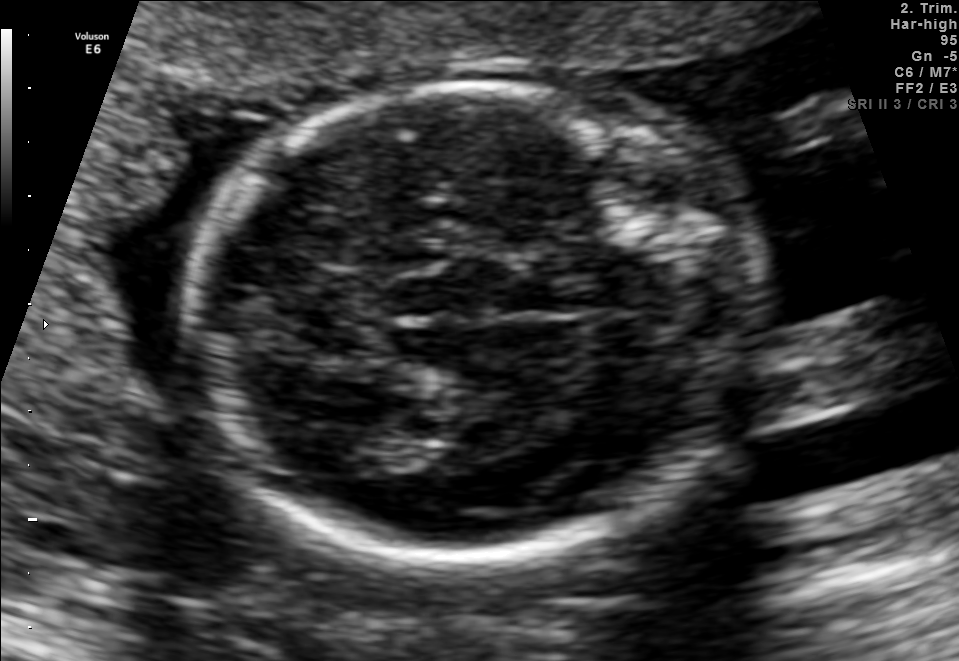
Fetal brain, trans-thalamic plane. Locate the fetal head.

Head: [181,87,752,560]